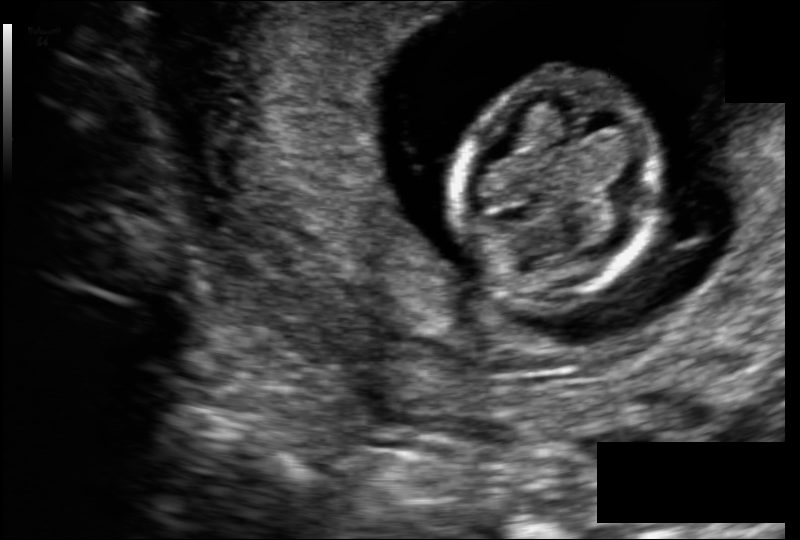
Estimate the fetal head circumference from this 2D ultrasound. Image width: 87.2 mm.

Head circumference: 79.5 mm.